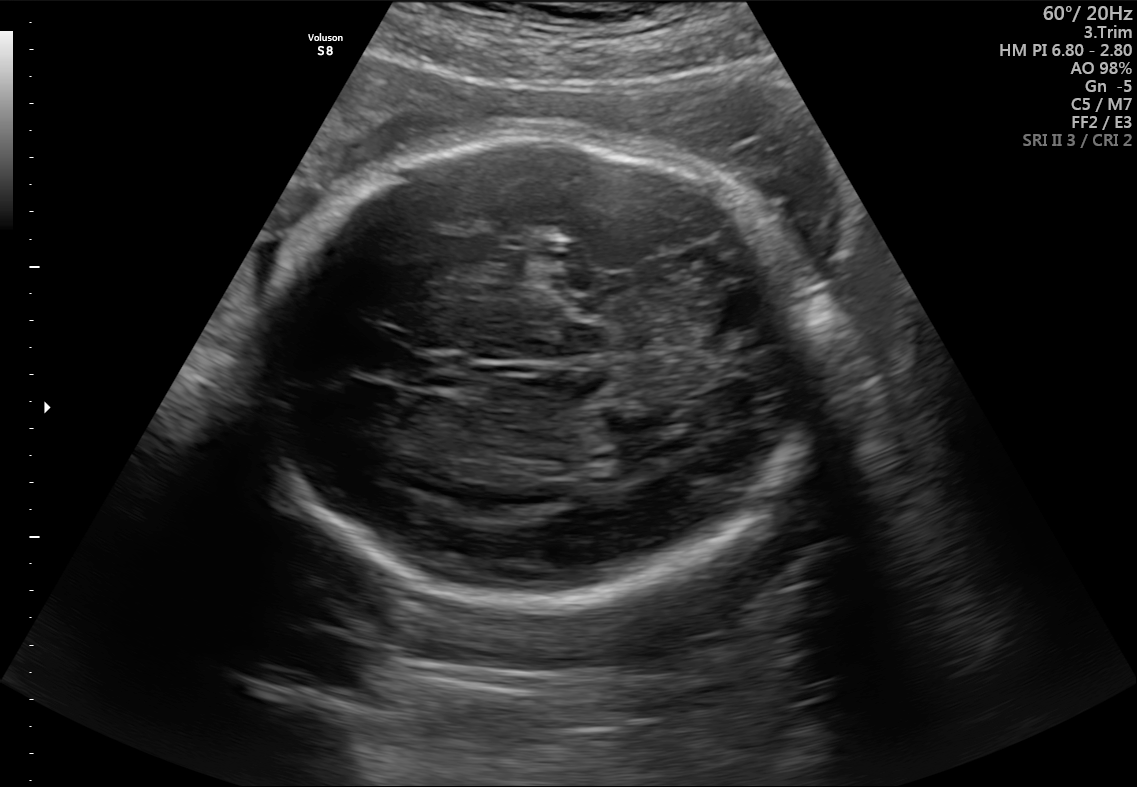
Fetal brain, trans-thalamic plane. Where is the fetal head?

Head bounding box: [251,135,822,607]